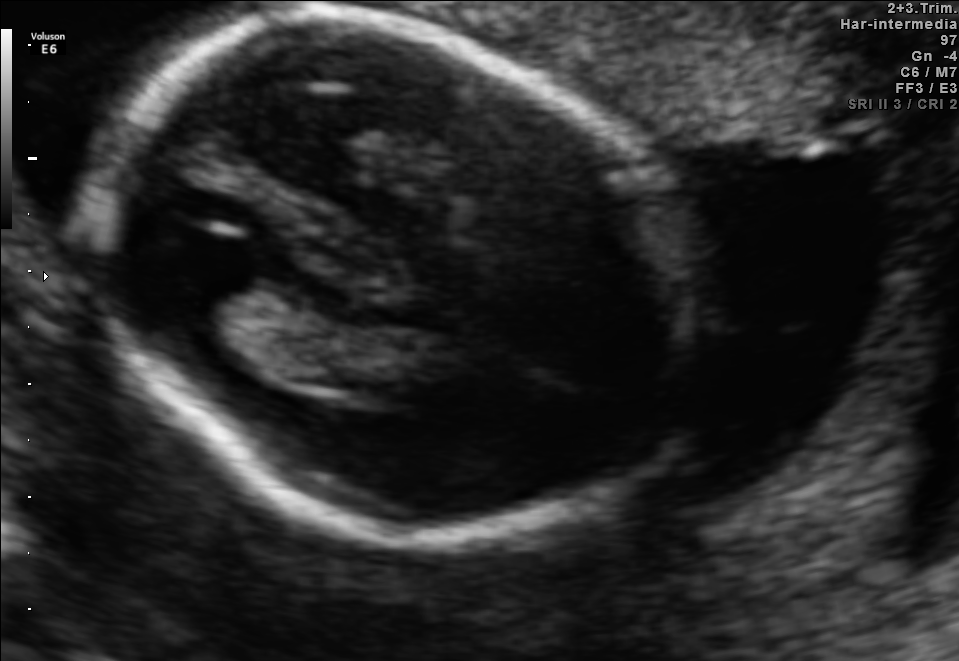
Fetal brain, trans-thalamic plane. Where is the fetal head?

Head bounding box: [87,26,704,541]